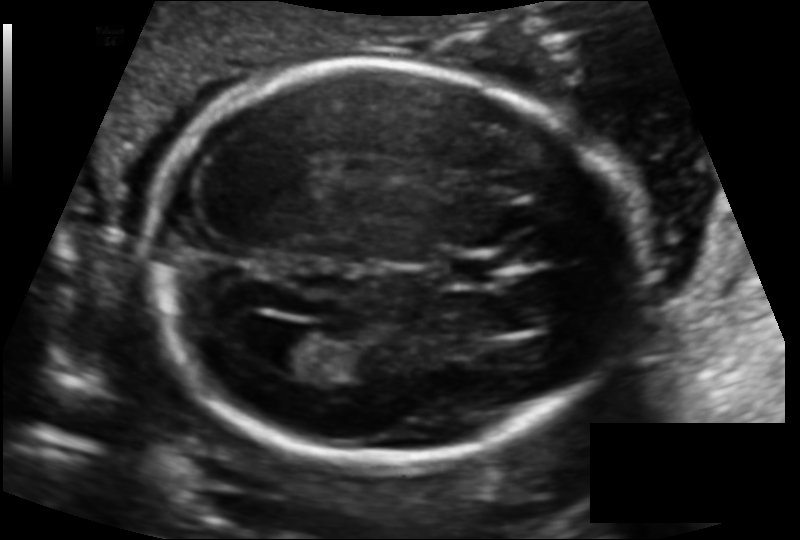
Fetal head ultrasound. Image width: 100.1 mm. Give [x1,y1,x2,y2] bounding boxes for each visible structure among: fetal head, CSP, LV.

Head: [147,63,631,466]
CSP: [445,254,504,286]
Lateral ventricle: [260,322,334,380]